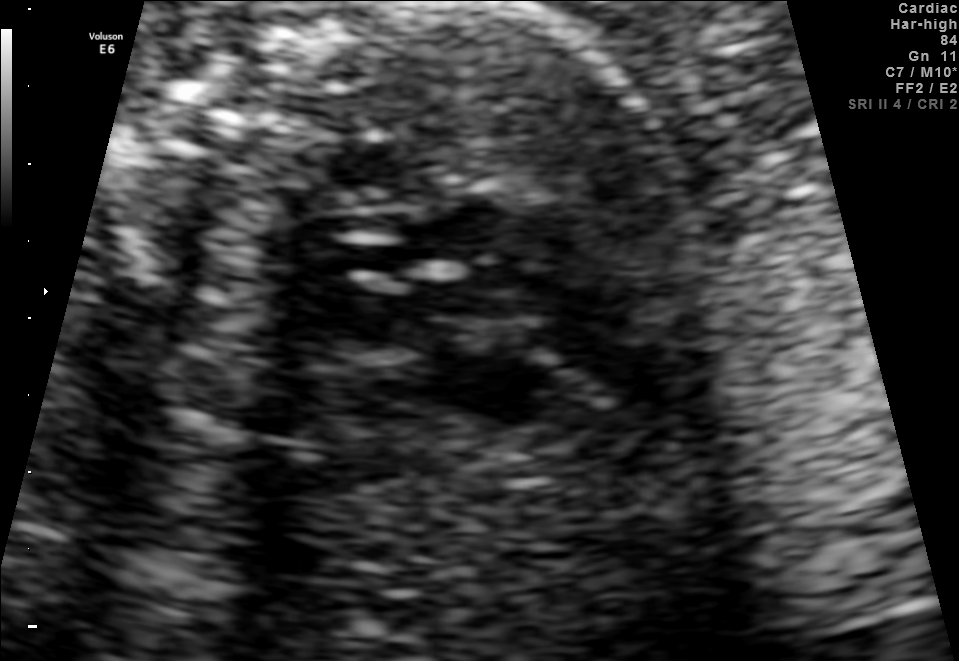
Classify this ultrasound image as one of these — fetal abdomen, fetal brain, fetal femur, fetal thorax, maternal cervix, or other. If it's fetal brain and one of the three standard brain planes (trans-thalamic, trans-cerebellum, trans-ventricular), name which.

Fetal thorax